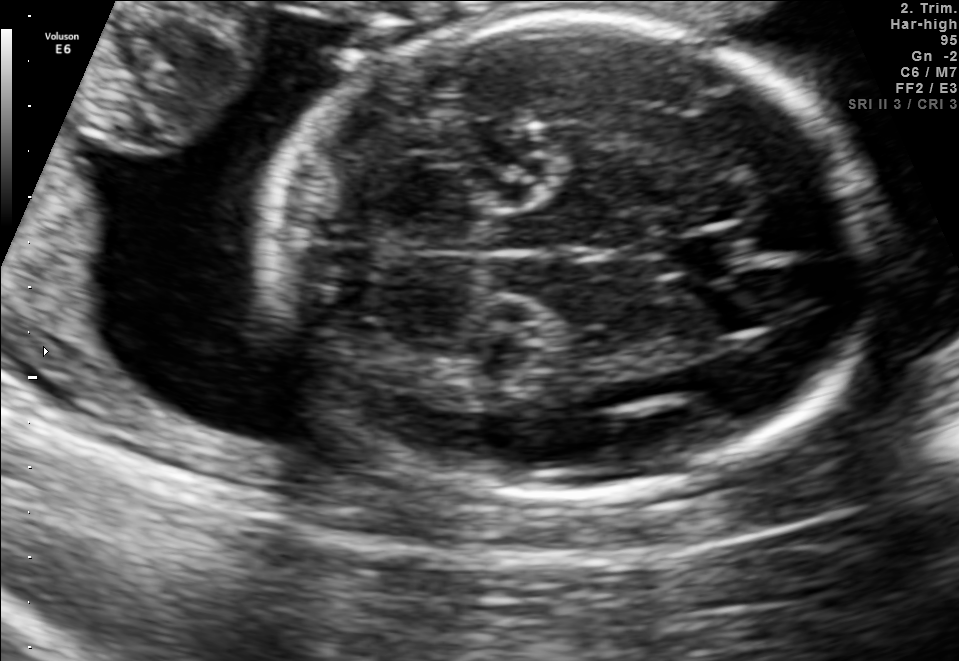
In this fetal brain, trans-cerebellum plane, give the bounding box of the cavum septum pellucidum.

[667,219,754,289]